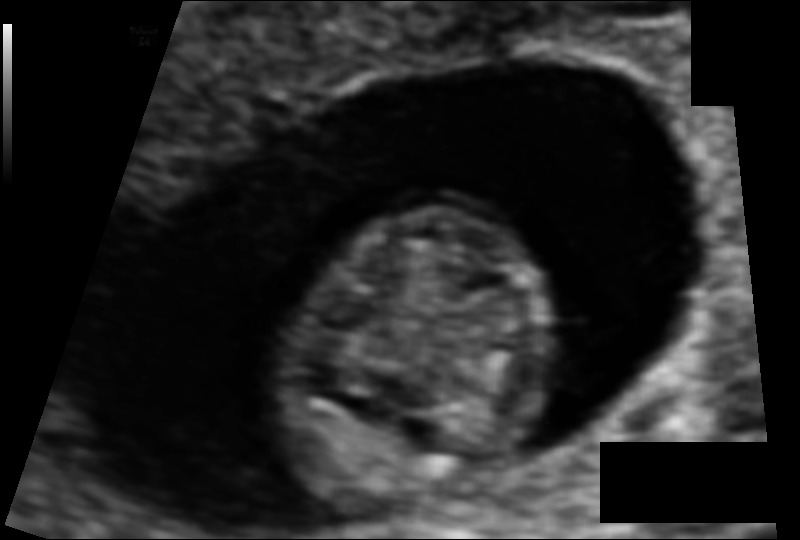
Fetal head ultrasound. Image width: 58.4 mm. Give [x1,y1,x2,y2] bounding boxes for each visible structure among: fetal head, CSP, LV.

Head: [279,209,545,512]